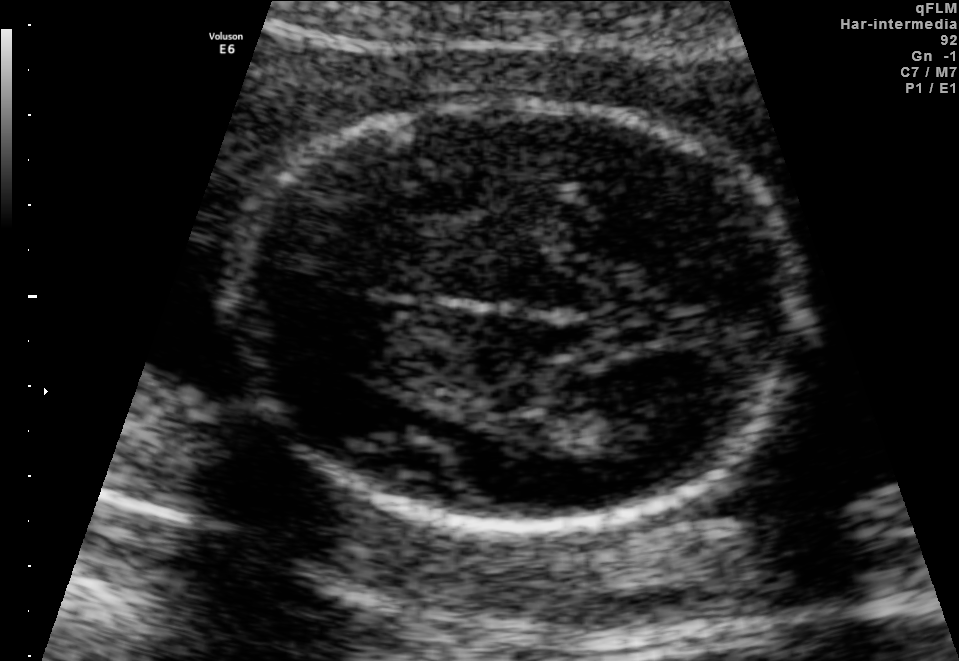
Fetal brain, trans-thalamic plane. Locate the fetal head.

Head: [231,98,802,527]